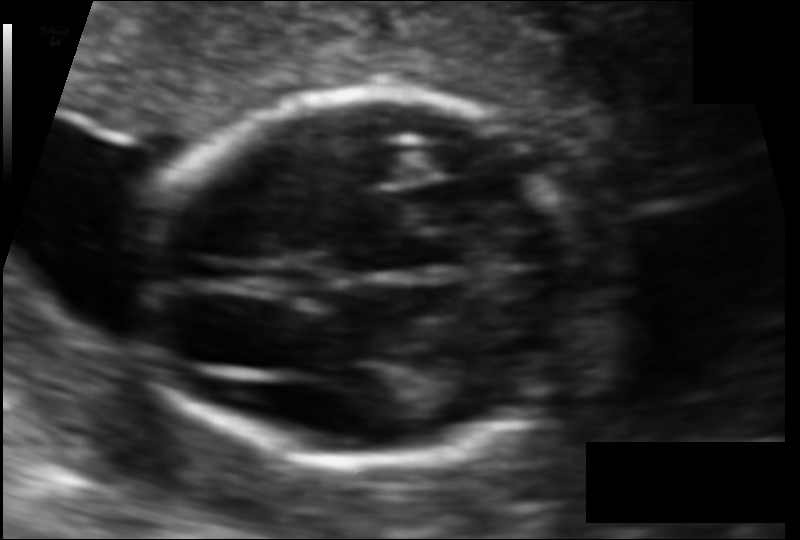
From this fetal ultrasound, estimate the head circumference (image width 70.1 mm).

Head circumference: 118.2 mm.